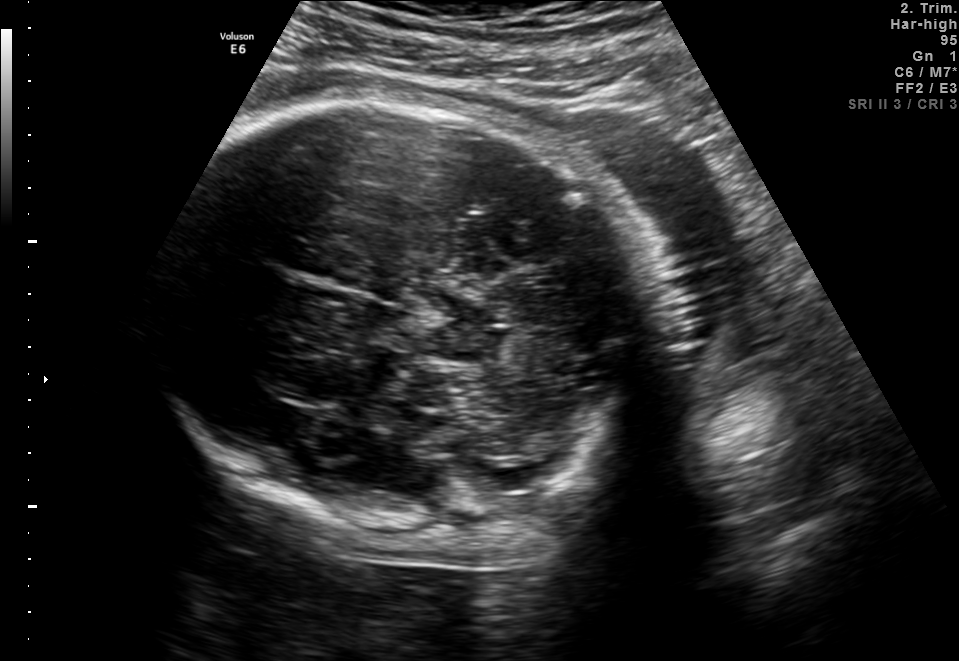
In this fetal brain, trans-thalamic plane, give the bounding box of the fetal head.

[159,102,668,535]